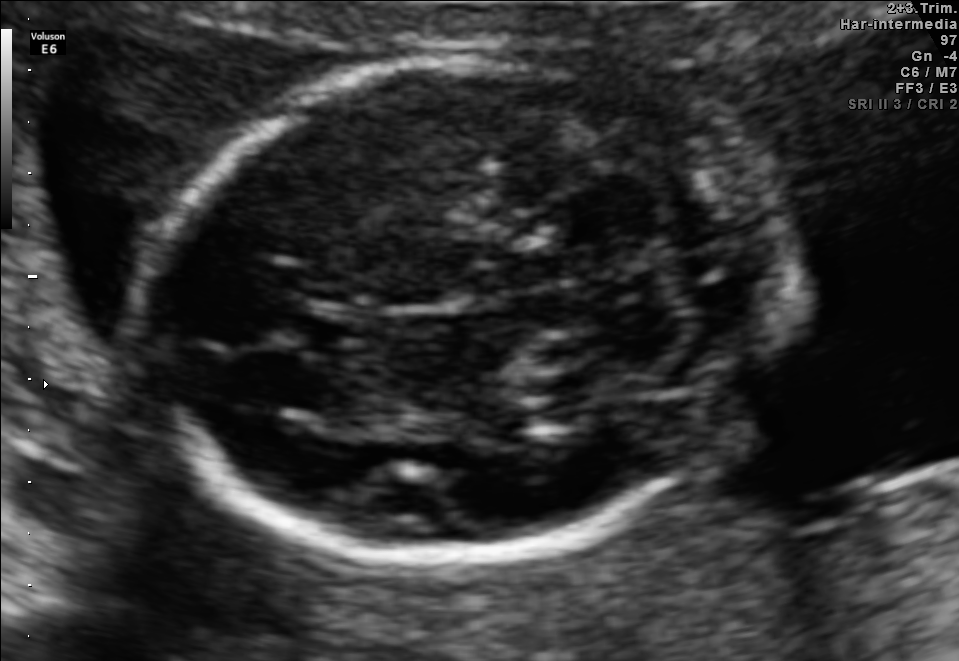
In this fetal brain, trans-cerebellum plane, give bounding boxes for the head outline, cavum septum pellucidum (CSP), and lateral ventricle (LV), where visible.

Head: [160,55,739,572]
CSP: [284,304,374,365]